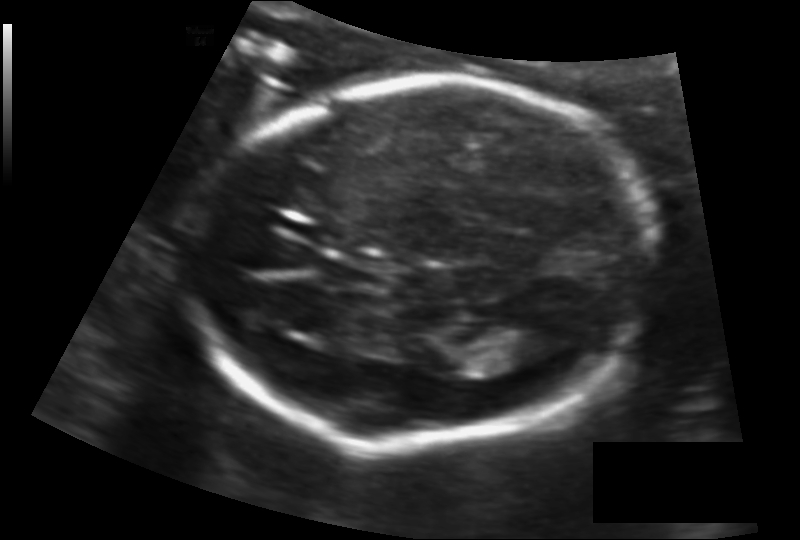
Measure the fetal head circumference shown in this ultrasound image. Image width: 100.0 mm.

Head circumference: 168.5 mm.